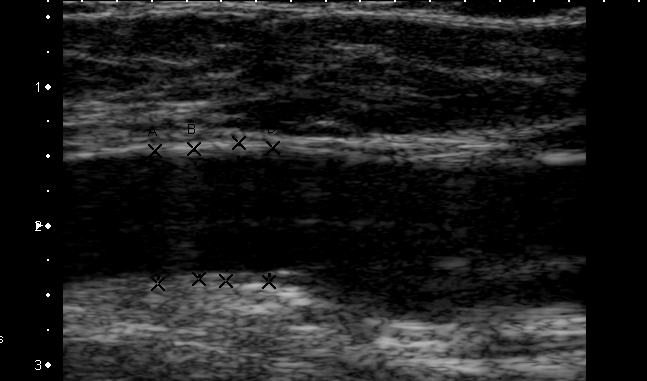
Identify the standard plane in this ultrasound image: fetal abdomen, fetal brain, fetal femur, fetal thorax, maternal cervix, or other. If it's fetal brain and one of the three standard brain planes (trans-thalamic, trans-cerebellum, trans-ventricular), name which.

Other